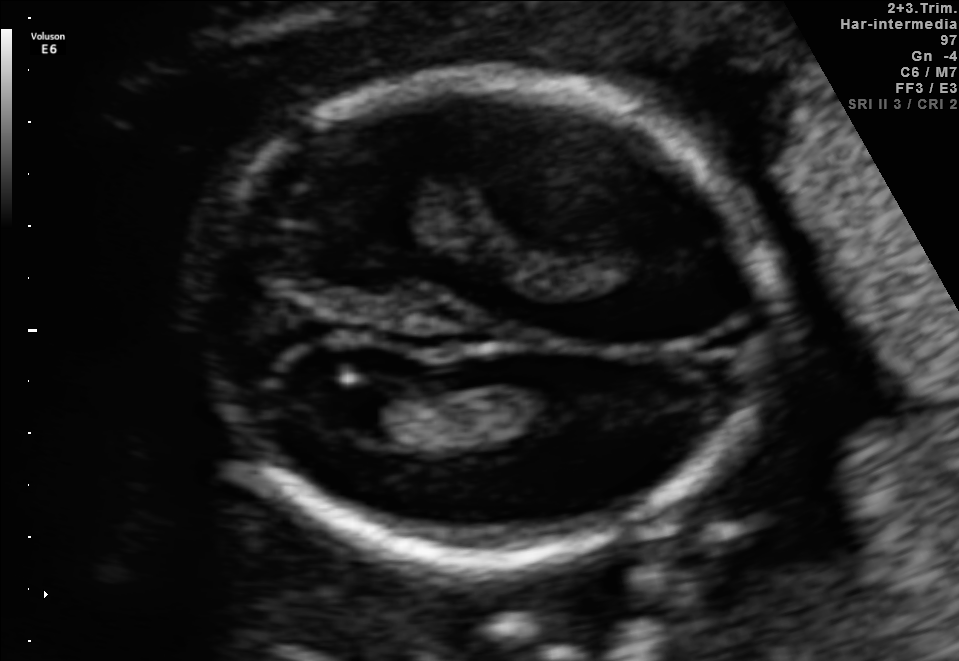
Fetal brain, trans-ventricular plane. Locate the fetal head and, if visible, the cavum septum pellucidum (CSP) and lateral ventricle (LV). Give bounding boxes as [x1,y1,x2,y2].

Head: [176,66,793,575]
Lateral ventricle: [303,377,401,442]